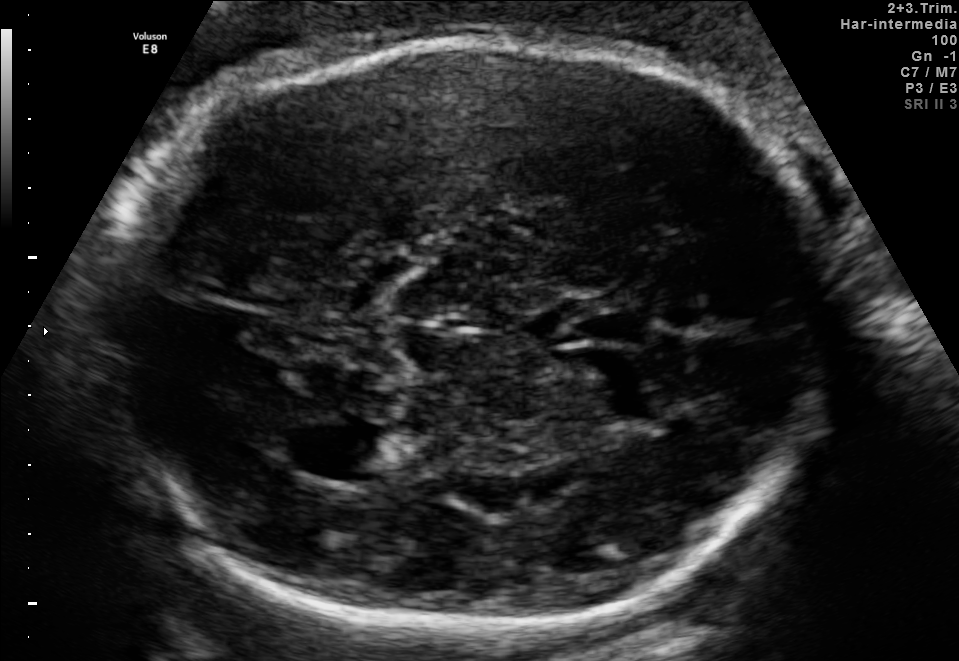
Fetal brain, trans-thalamic plane. Locate the lateral ventricle.

Lateral ventricle: [312,423,421,481]